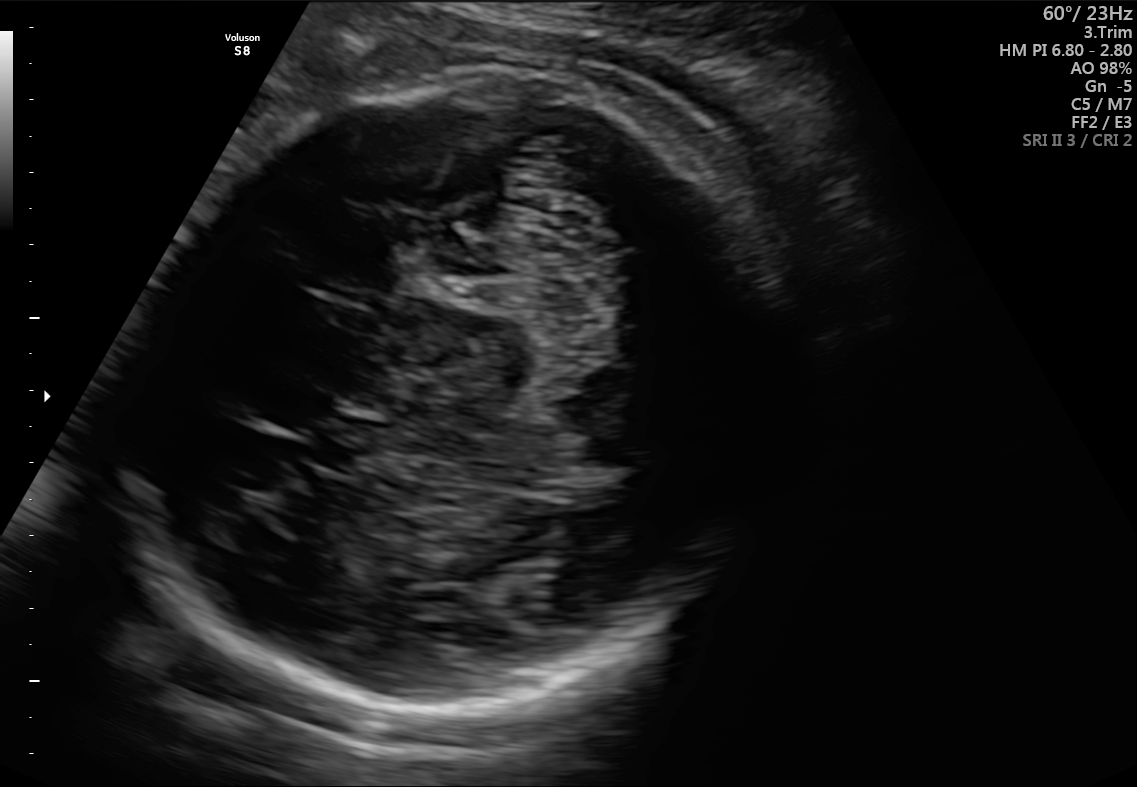
In this fetal brain, trans-cerebellum plane, give the bounding box of the fetal head.

[138,73,758,707]